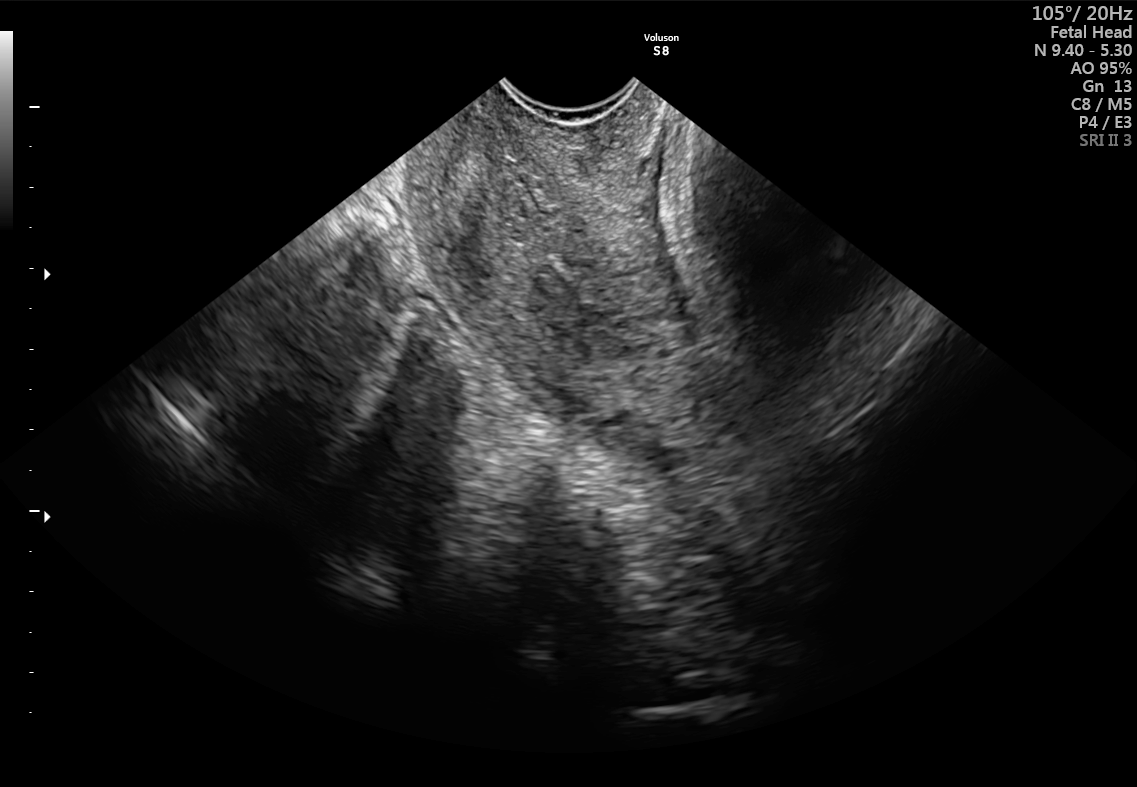
Identify the standard plane in this ultrasound image: fetal abdomen, fetal brain, fetal femur, fetal thorax, maternal cervix, or other. If it's fetal brain and one of the three standard brain planes (trans-thalamic, trans-cerebellum, trans-ventricular), name which.

Maternal cervix